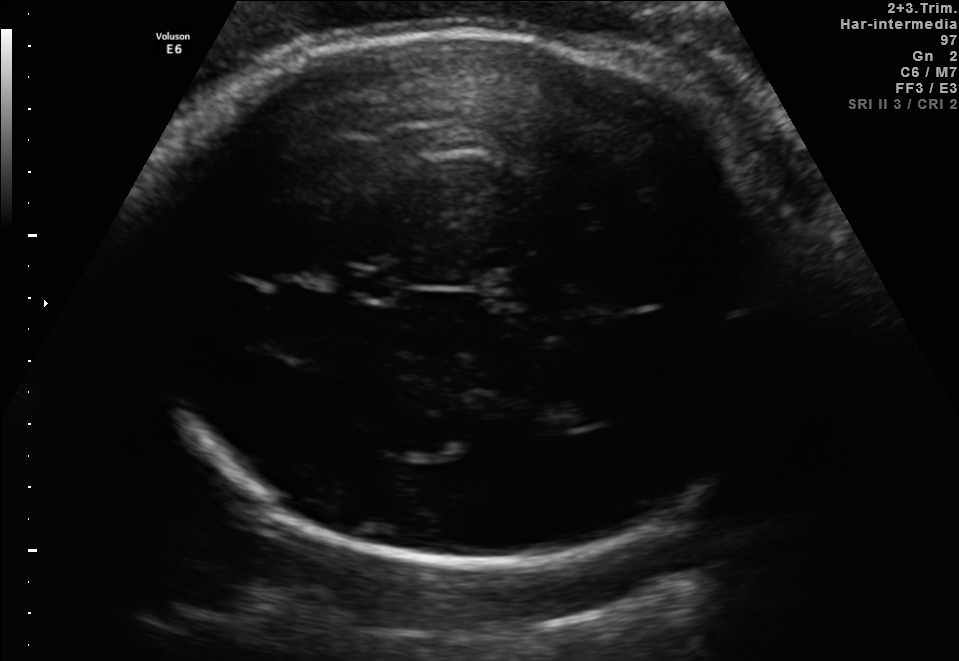
Fetal brain, trans-thalamic plane. Locate the cavum septum pellucidum.

CSP: [351,270,396,300]